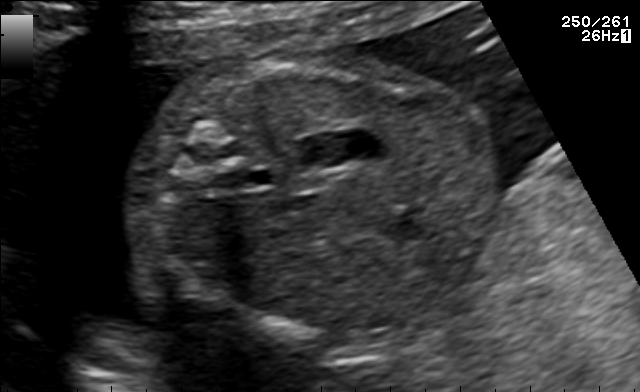
Classify this ultrasound image as one of these — fetal abdomen, fetal brain, fetal femur, fetal thorax, maternal cervix, or other. If it's fetal brain and one of the three standard brain planes (trans-thalamic, trans-cerebellum, trans-ventricular), name which.

Fetal abdomen